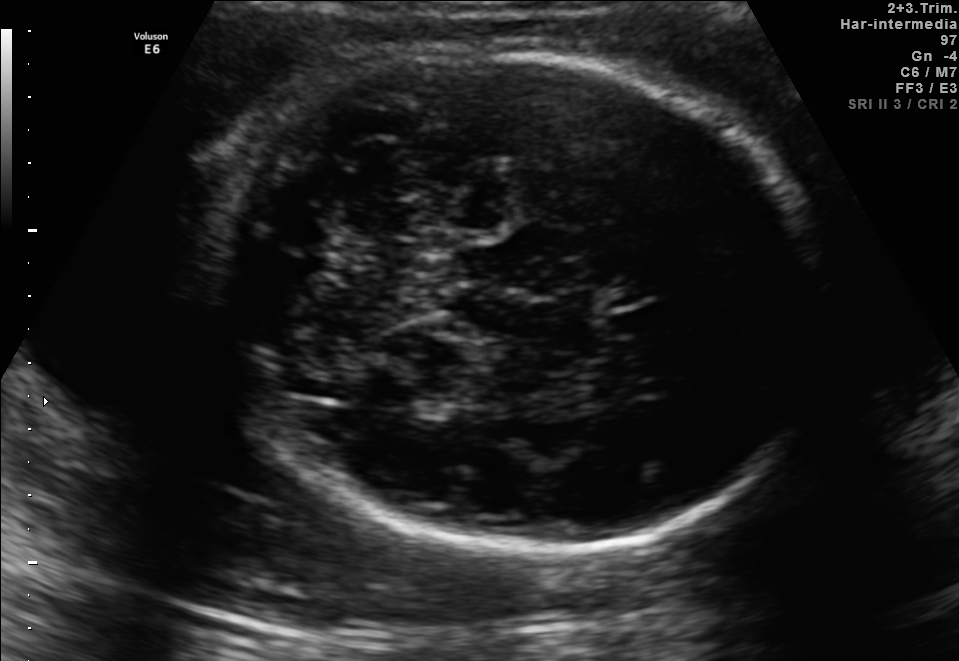
Fetal brain, trans-cerebellum plane. Where is the fetal head?

Head bounding box: [220,53,823,552]